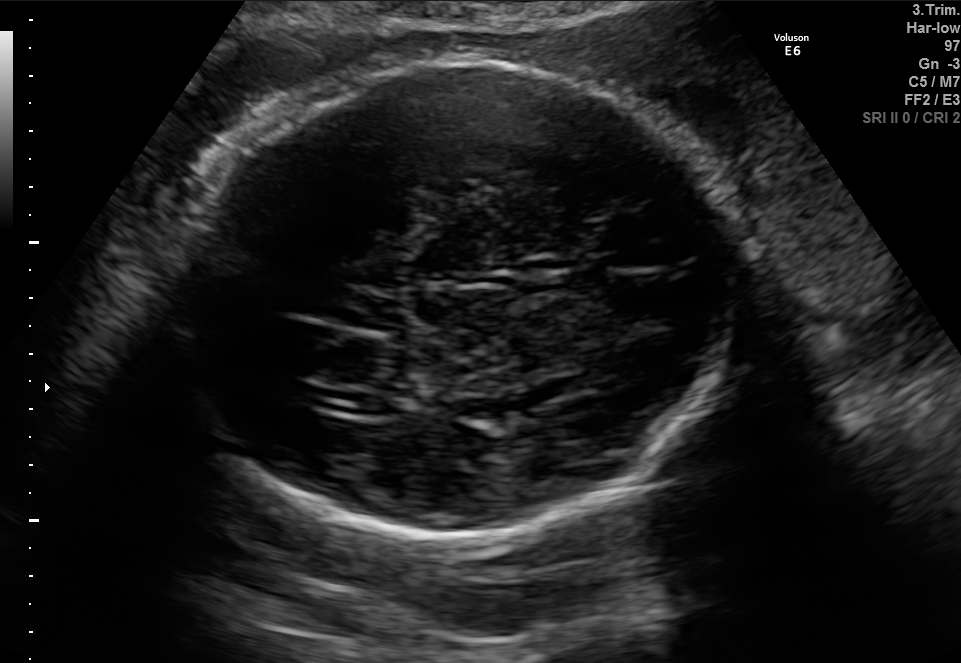
Fetal brain, trans-ventricular plane. Where is the cavum septum pellucidum?

CSP bounding box: [563,263,615,298]